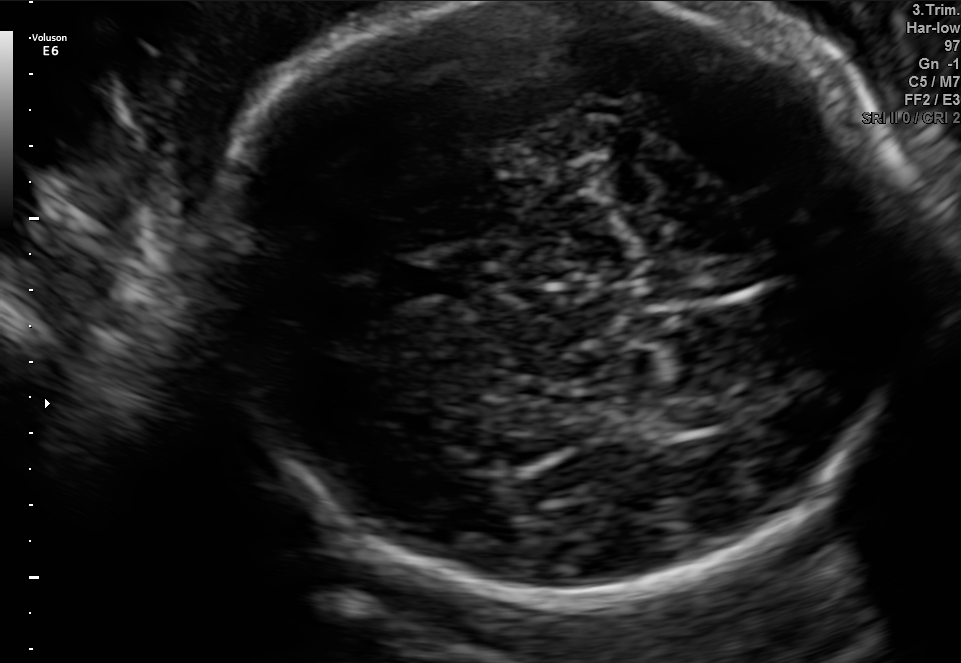
This is a 2D ultrasound frame. Does it show fetal abdomen, fetal brain, fetal femur, fetal thorax, maternal cervix, or other? If it's fetal brain and one of the three standard brain planes (trans-thalamic, trans-cerebellum, trans-ventricular), name which.

Fetal brain (trans-thalamic plane)